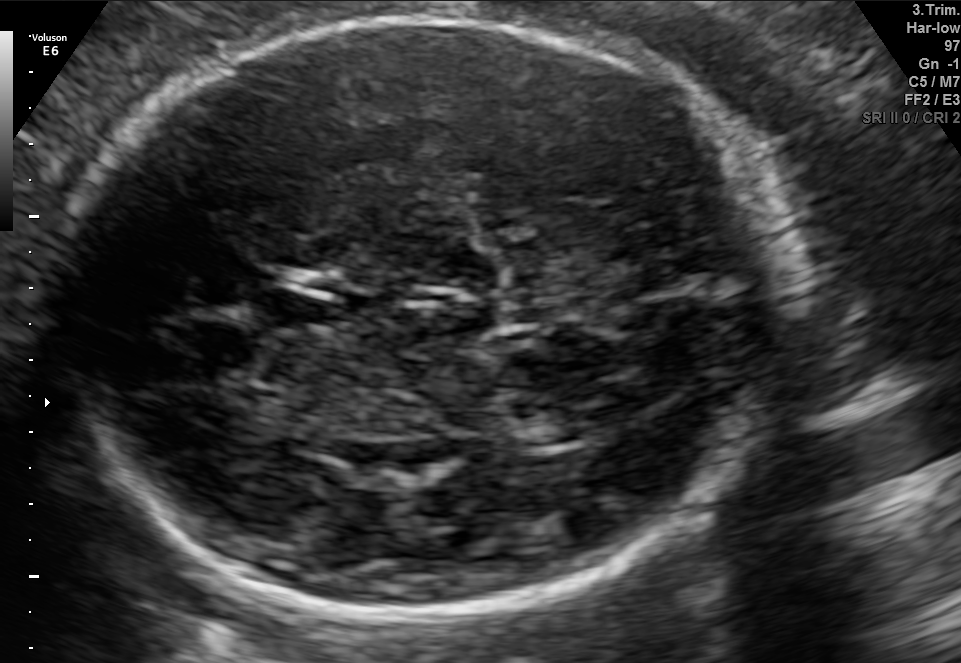
Fetal brain, trans-thalamic plane. Give [x1,y1,x2,y2] bounding boxes for each visible structure among: fetal head, CSP, LV.

Head: [43,11,798,620]
CSP: [251,283,335,336]